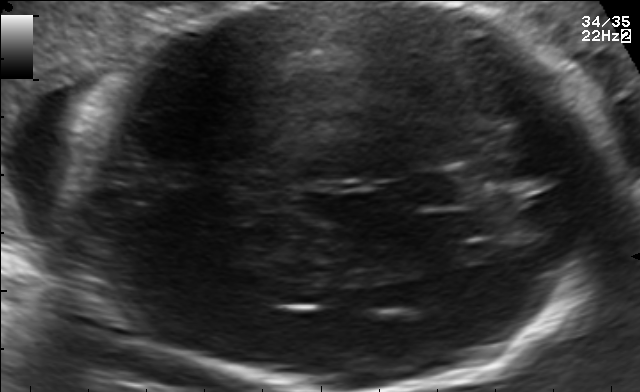
In this fetal brain, trans-thalamic plane, give the bounding box of the cavum septum pellucidum.

[411,170,469,210]